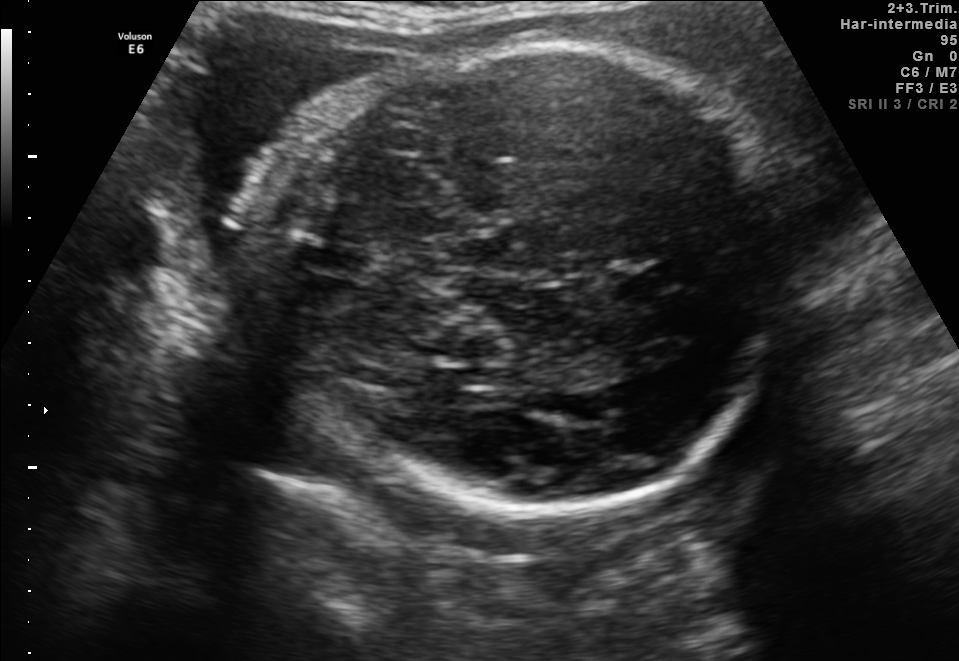
Fetal brain, trans-thalamic plane. Give [x1,y1,x2,y2] bounding boxes for each visible structure among: fetal head, CSP, LV.

Head: [273,38,782,529]
CSP: [611,263,673,300]
Lateral ventricle: [457,368,505,384]